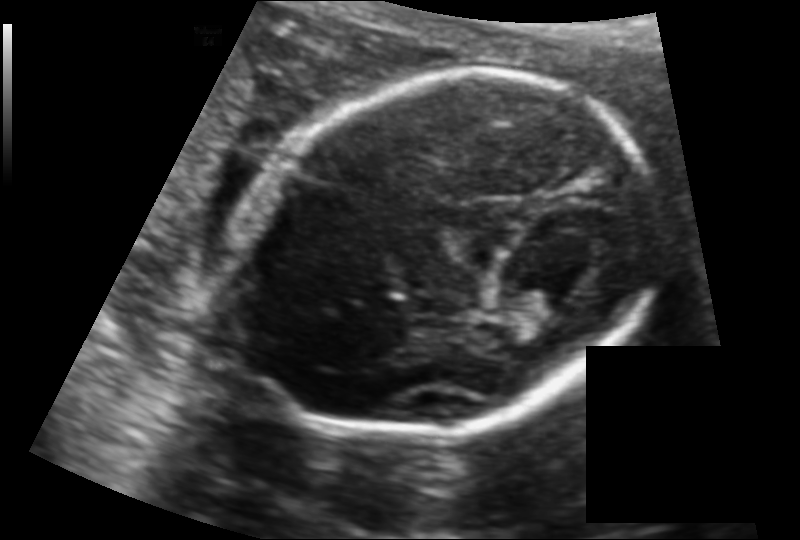
Estimate the fetal head circumference from this 2D ultrasound.

Head circumference: 167.7 mm (image width 103.7 mm).